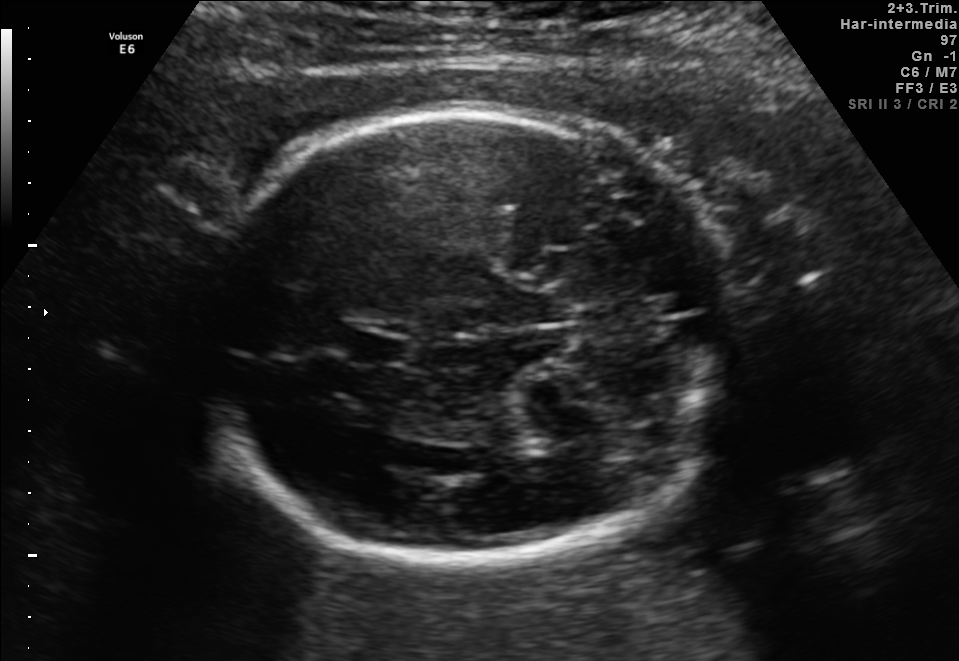
Fetal brain, trans-cerebellum plane. Locate the fetal head.

Head: [201,109,738,560]